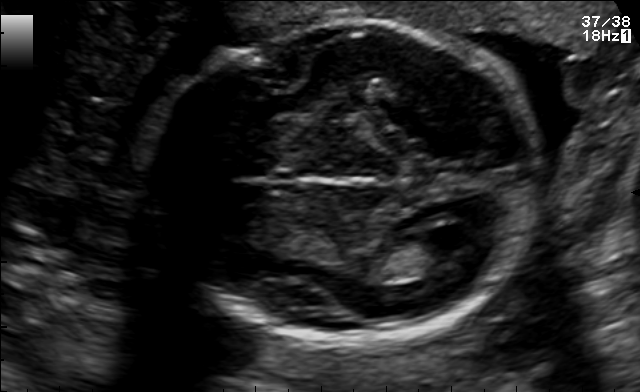
In this fetal brain, trans-ventricular plane, give bounding boxes for the head outline, cavum septum pellucidum (CSP), and lateral ventricle (LV), where visible.

Head: [141,9,553,351]
CSP: [273,174,297,190]
Lateral ventricle: [422,215,491,257]